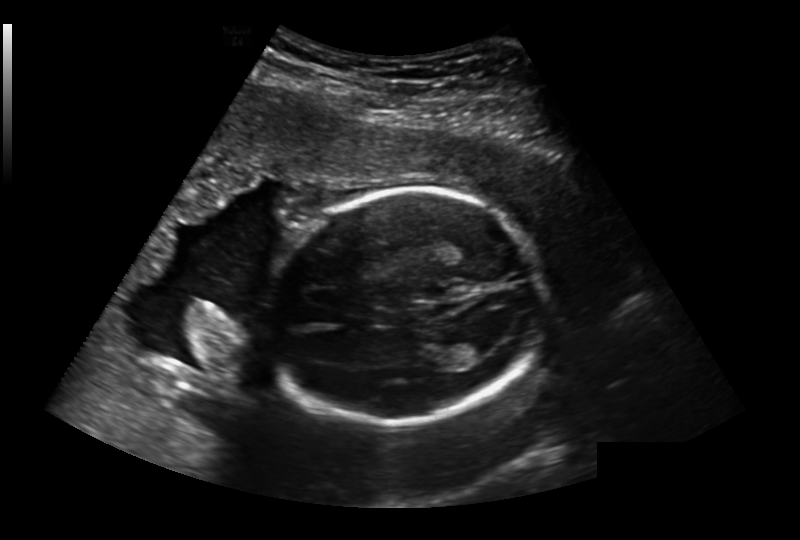
In this fetal head ultrasound, give bounding boxes for the head outline, cavum septum pellucidum (CSP), and lateral ventricle (LV), where visible. Image width: 188.7 mm.

Head: [264,190,541,425]
Lateral ventricle: [444,323,499,370]